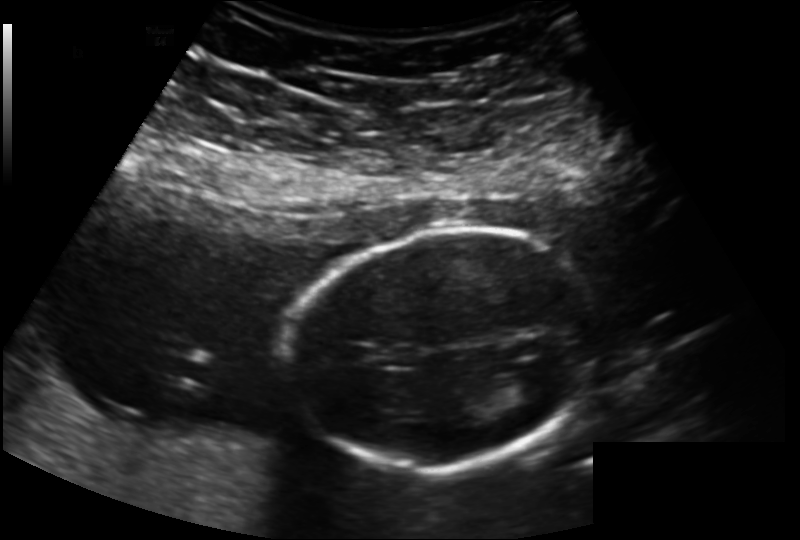
In this fetal head ultrasound, give the bounding box of the fetal head. Image width: 130.7 mm.

[294,229,597,470]